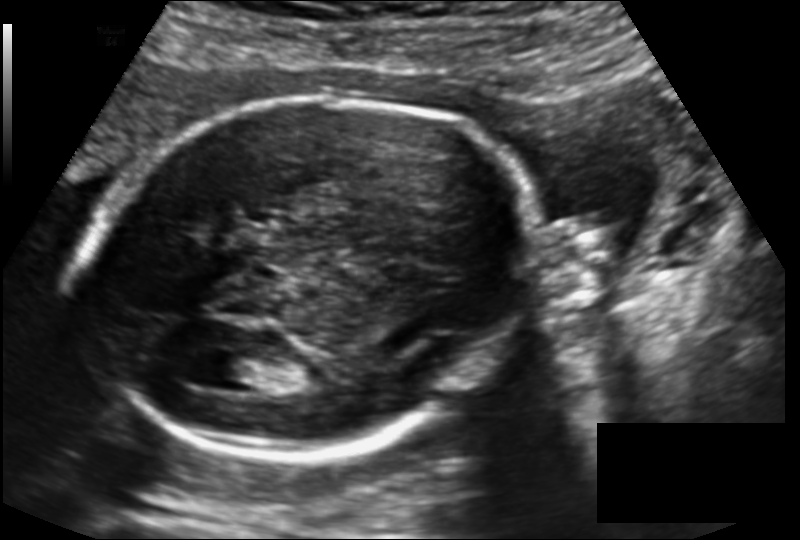
In this fetal head ultrasound, give the bounding box of the fetal head. Image width: 114.3 mm.

[86,95,542,452]